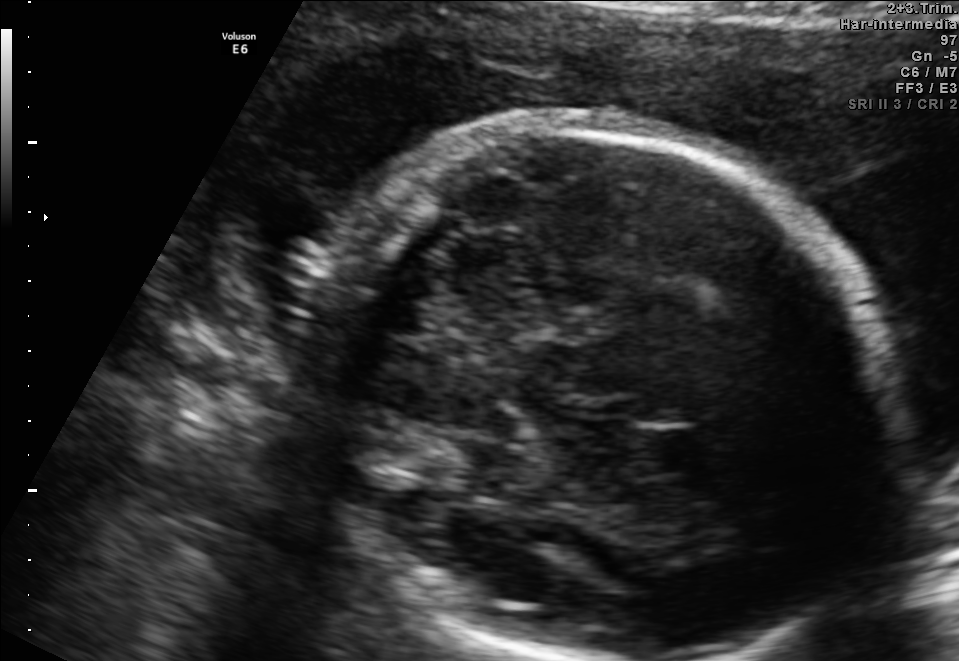
In this fetal brain, trans-thalamic plane, give bounding boxes for the head outline, cavum septum pellucidum (CSP), and lateral ventricle (LV), where visible.

Head: [304,120,891,657]
CSP: [641,427,712,473]